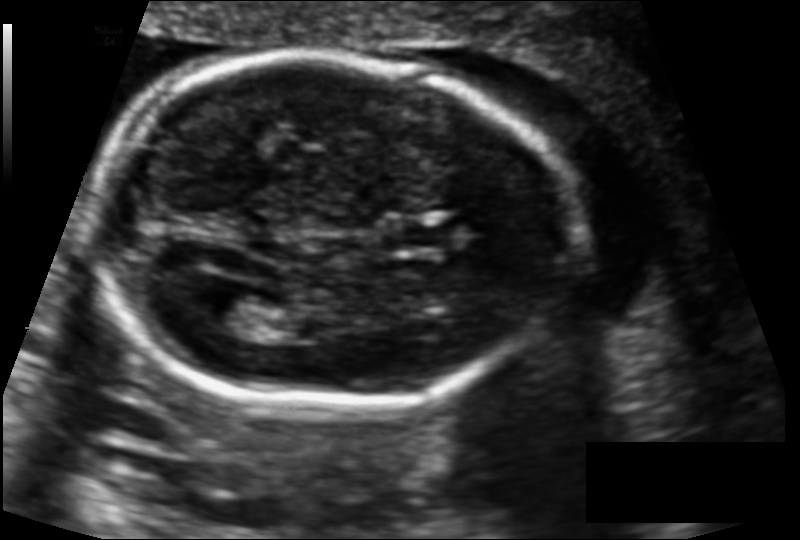
Fetal head ultrasound. Image width: 97.4 mm. Where is the lateral ventricle?

Lateral ventricle bounding box: [202,282,271,339]